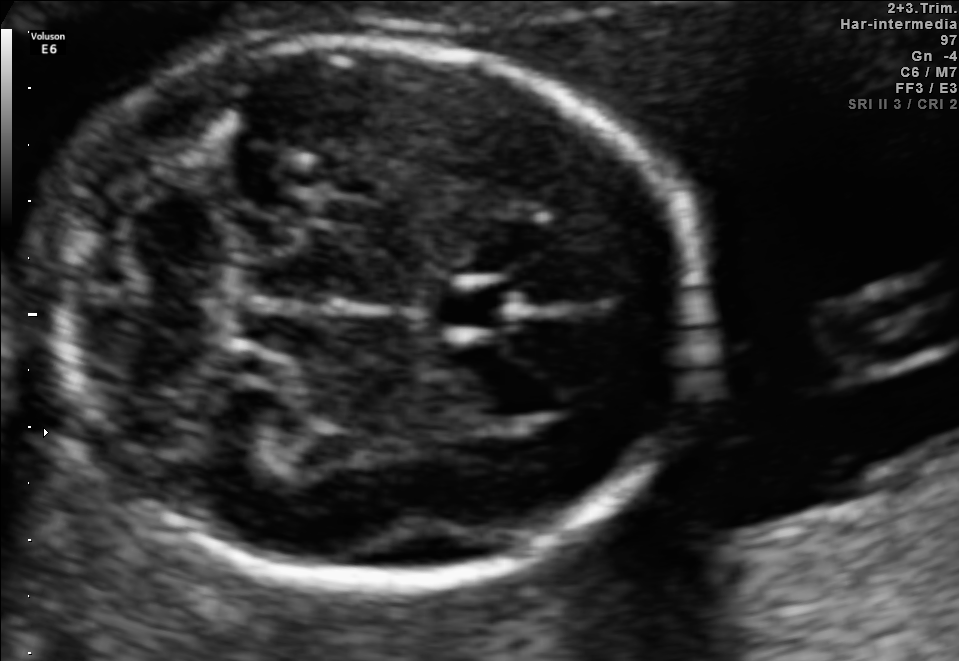
This is a 2D ultrasound frame. Does it show fetal abdomen, fetal brain, fetal femur, fetal thorax, maternal cervix, or other? If it's fetal brain and one of the three standard brain planes (trans-thalamic, trans-cerebellum, trans-ventricular), name which.

Fetal brain (trans-cerebellum plane)